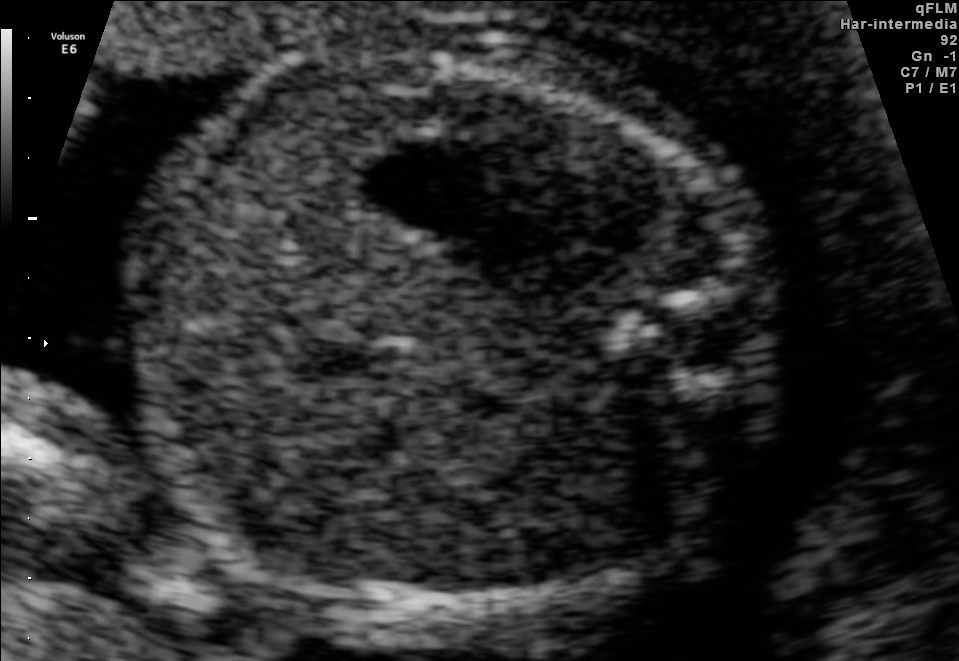
This is a 2D ultrasound frame. Does it show fetal abdomen, fetal brain, fetal femur, fetal thorax, maternal cervix, or other? If it's fetal brain and one of the three standard brain planes (trans-thalamic, trans-cerebellum, trans-ventricular), name which.

Fetal abdomen